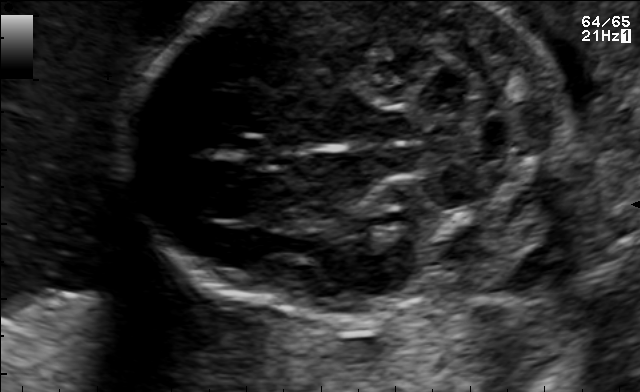
In this fetal brain, trans-cerebellum plane, give the bounding box of the fetal head.

[126,1,561,315]